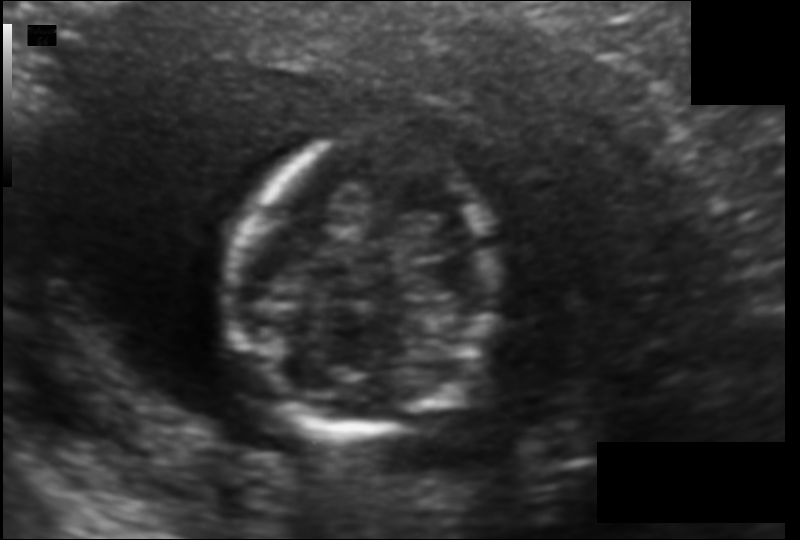
What is the fetal head circumference? Image width is 83.0 mm.

97.5 mm